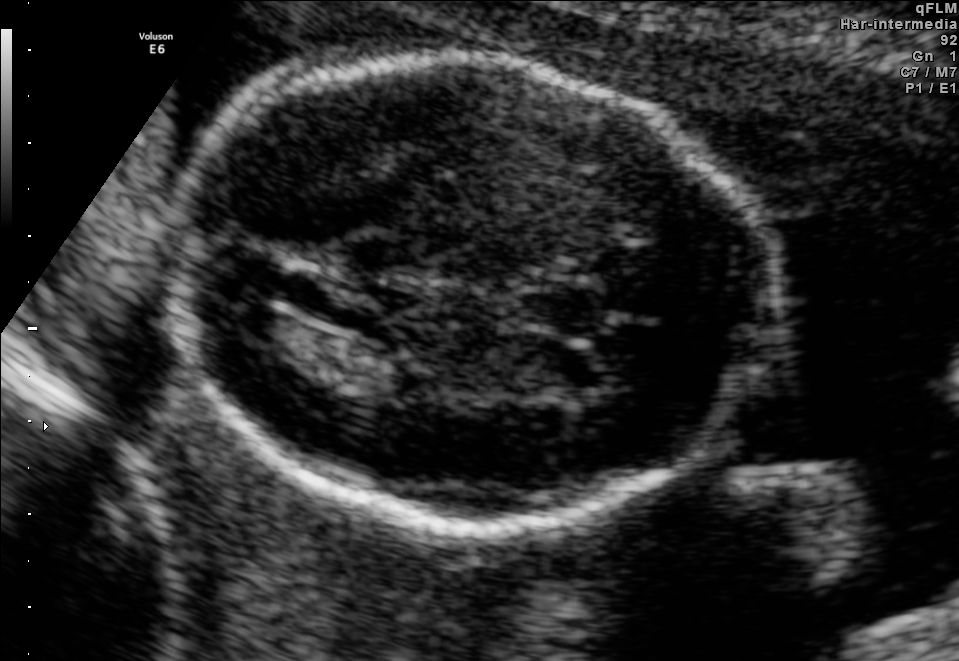
In this fetal brain, trans-thalamic plane, give the bounding box of the fetal head.

[177,57,766,528]